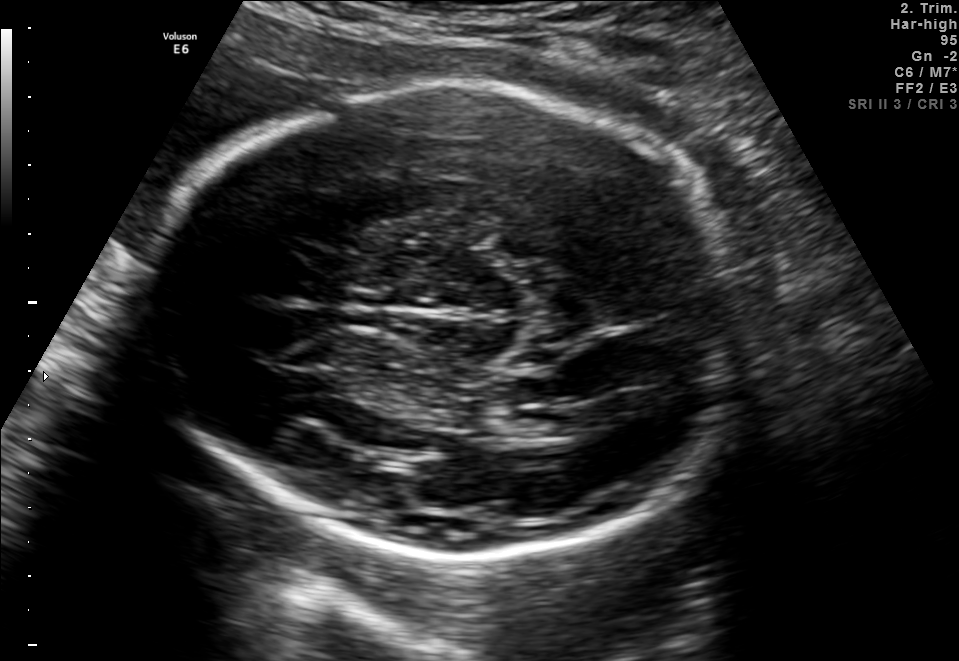
In this fetal brain, trans-thalamic plane, give the bounding box of the fetal head.

[155,85,752,552]